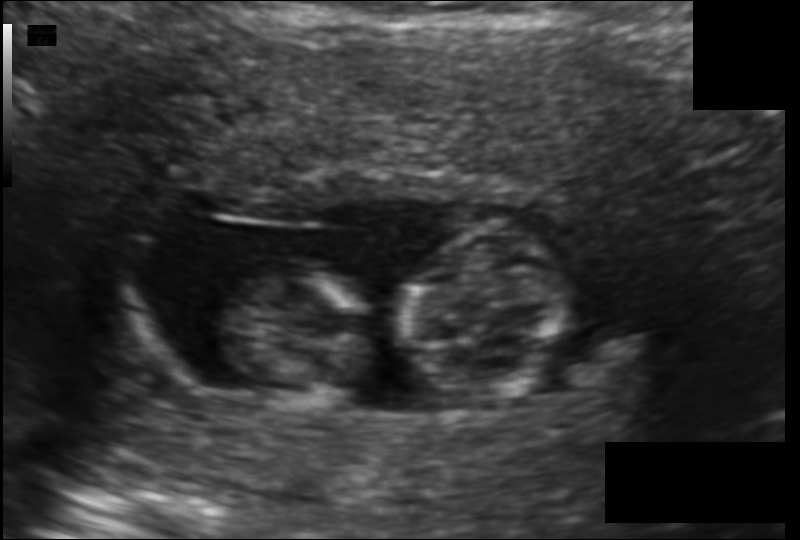
Estimate the fetal head circumference from this 2D ultrasound.

Head circumference: 67.9 mm (image width 95.3 mm).